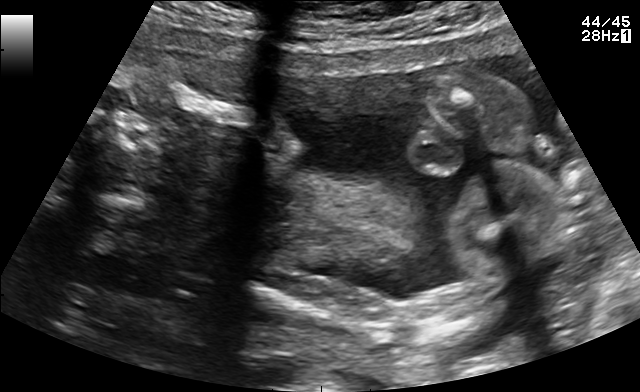
Which standard ultrasound plane is shown: fetal abdomen, fetal brain, fetal femur, fetal thorax, maternal cervix, or other? If it's fetal brain and one of the three standard brain planes (trans-thalamic, trans-cerebellum, trans-ventricular), name which.

Other